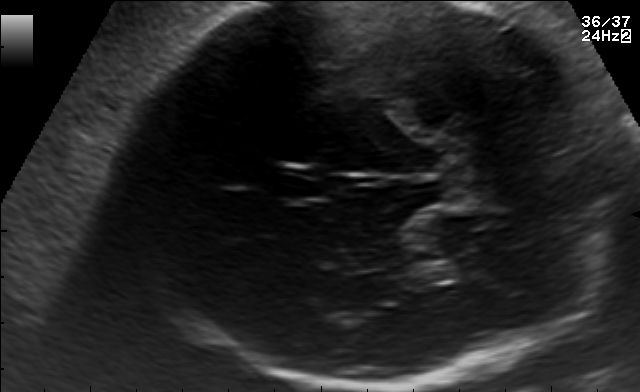
Classify this ultrasound image as one of these — fetal abdomen, fetal brain, fetal femur, fetal thorax, maternal cervix, or other. If it's fetal brain and one of the three standard brain planes (trans-thalamic, trans-cerebellum, trans-ventricular), name which.

Fetal brain (trans-thalamic plane)